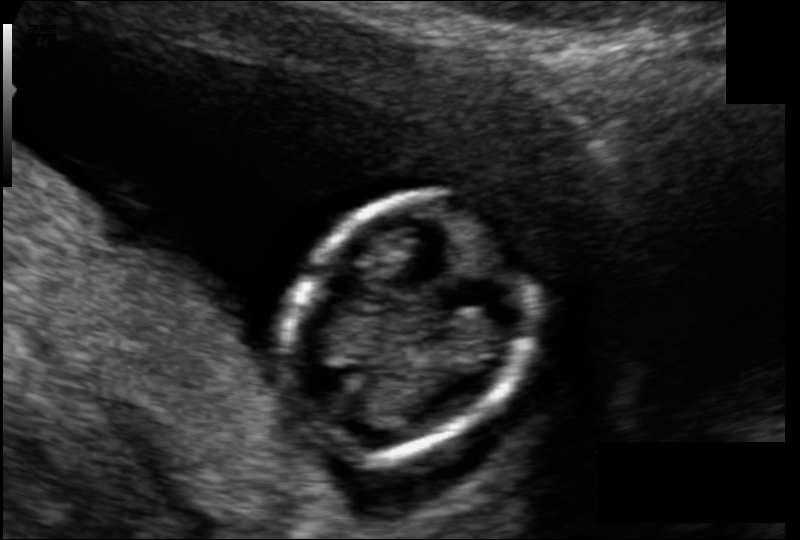
Fetal head ultrasound. Image width: 71.6 mm. Locate the fetal head and, if visible, the cavum septum pellucidum (CSP) and lateral ventricle (LV). Give bounding boxes as [x1,y1,x2,y2].

Head: [285,194,536,456]